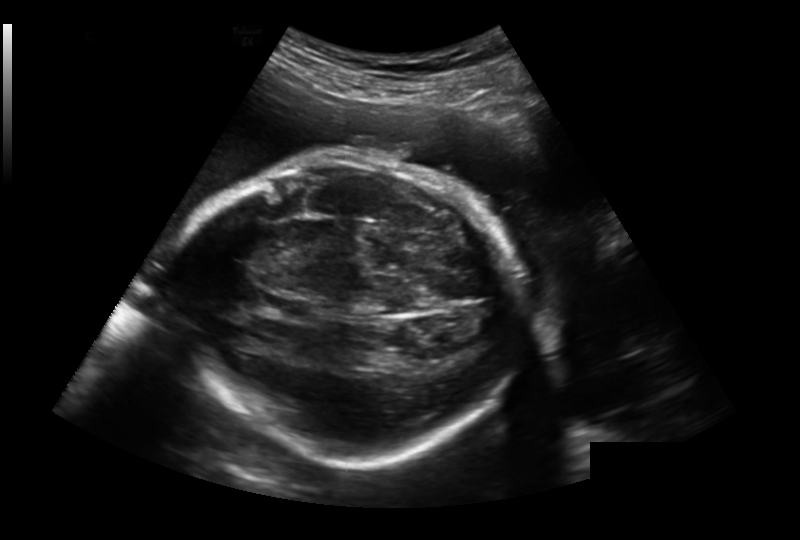
Fetal head ultrasound. Image width: 206.8 mm. Locate the fetal head.

Head: [176,158,519,460]